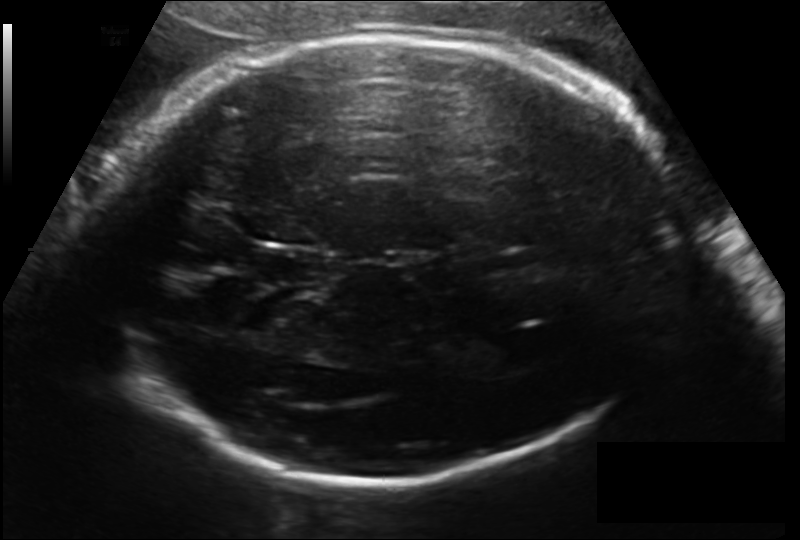
Fetal head ultrasound. Image width: 136.7 mm. Locate the lateral ventricle.

Lateral ventricle: [469,328,543,376]